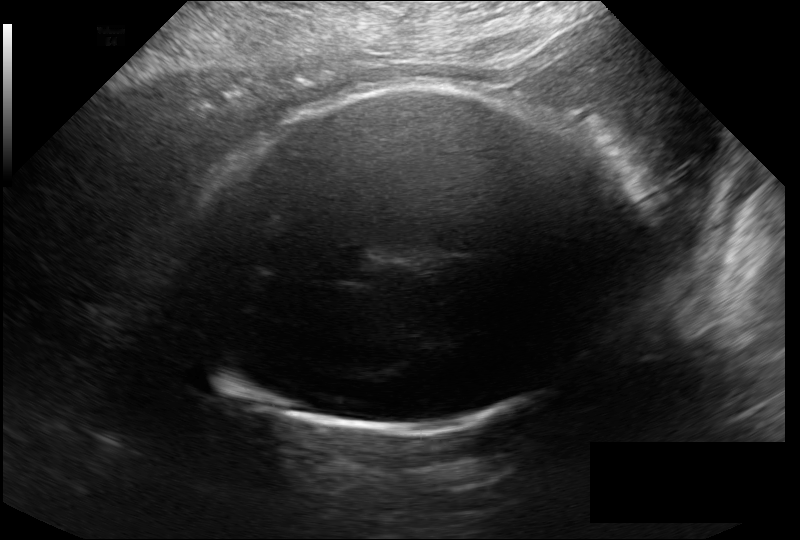
Fetal head ultrasound. Image width: 196.8 mm. Locate the fetal head.

Head: [182,84,642,431]